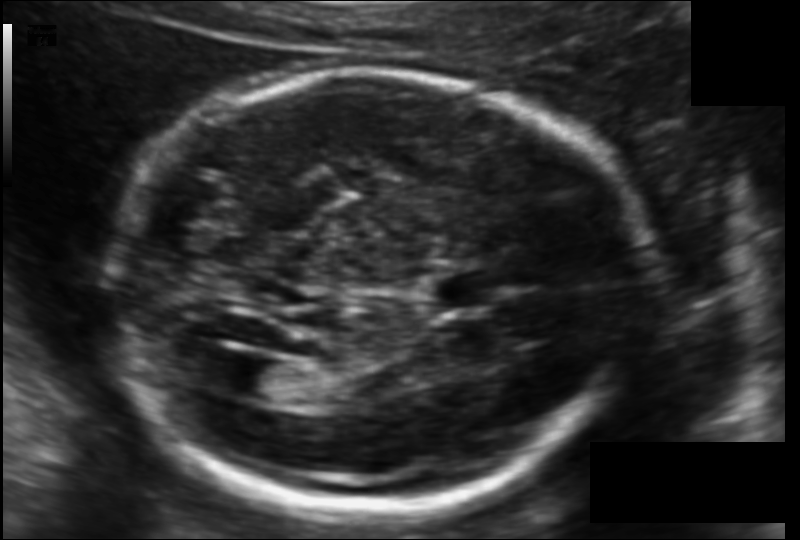
Fetal head ultrasound. Image width: 95.3 mm. Where is the cavum septum pellucidum?

CSP bounding box: [428,262,504,317]